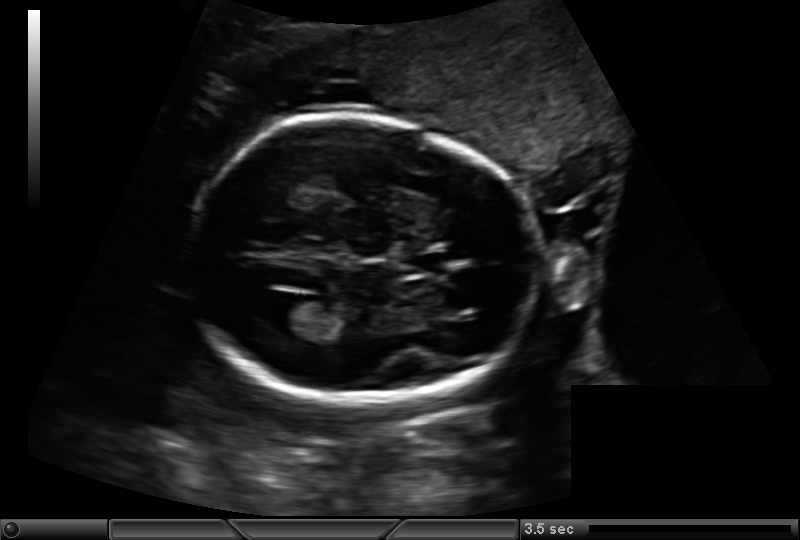
Fetal head ultrasound. Image width: 126.8 mm. Give [x1,y1,x2,y2] bounding boxes for each visible structure among: fetal head, CSP, LV.

Head: [189,117,540,402]
CSP: [409,250,450,274]
Lateral ventricle: [263,293,315,336]